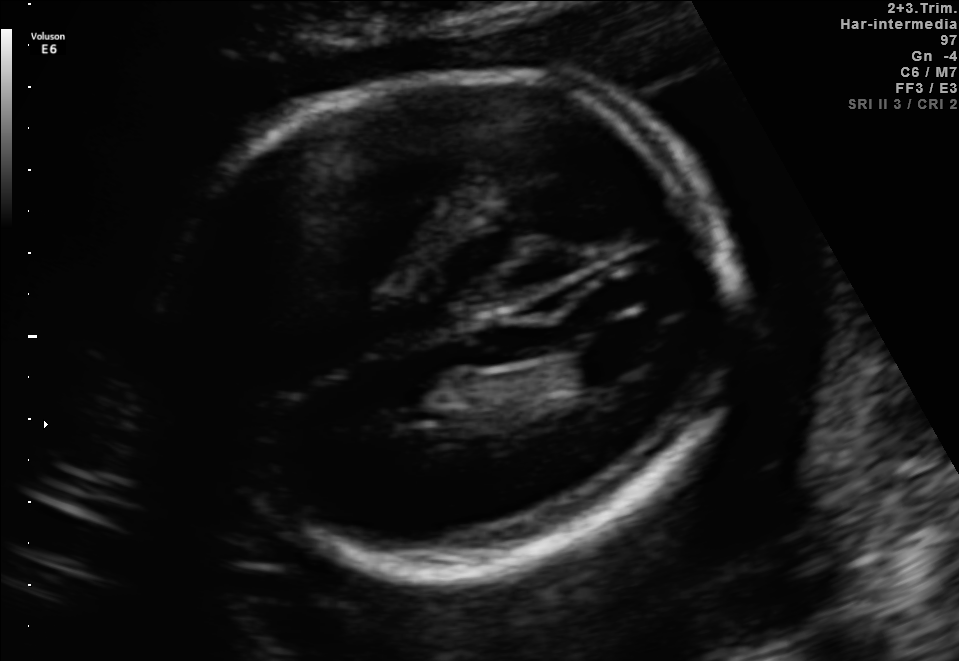
In this fetal brain, trans-ventricular plane, give the bounding box of the fetal head.

[159,61,758,582]